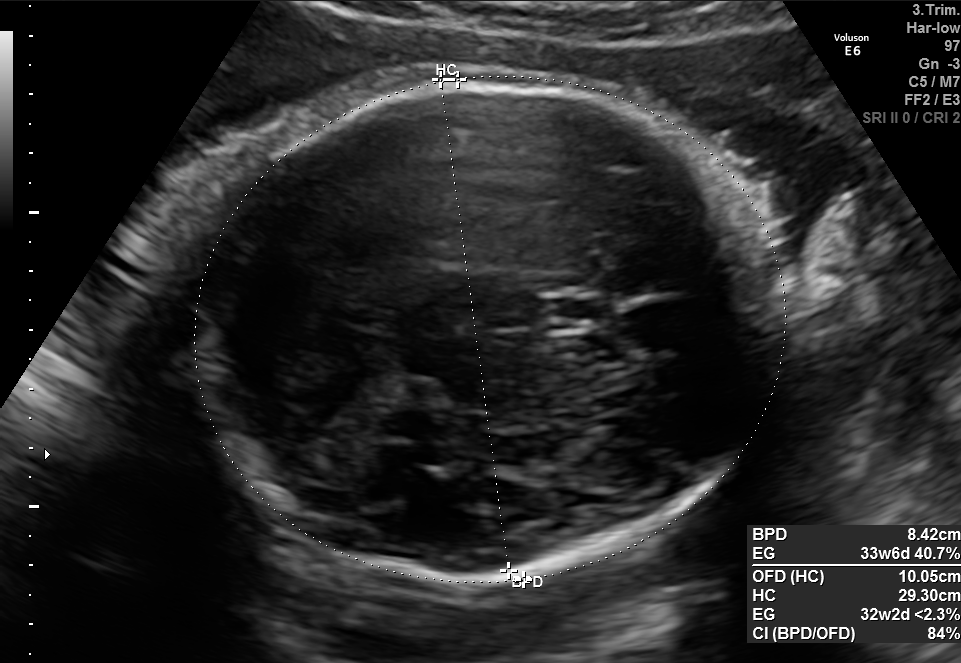
In this fetal brain, trans-thalamic plane, give the bounding box of the cavum septum pellucidum.

[540,294,616,331]